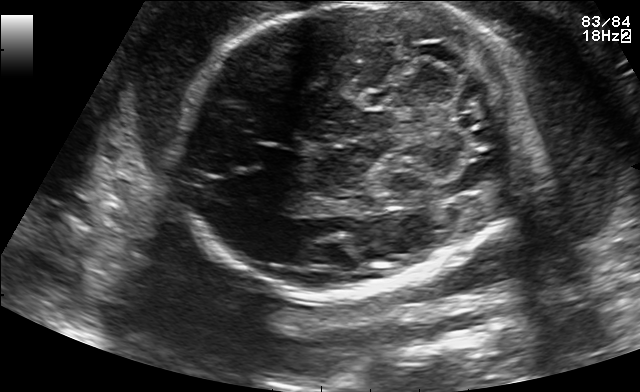
In this fetal brain, trans-cerebellum plane, give bounding boxes for the head outline, cavum septum pellucidum (CSP), and lateral ventricle (LV), where visible.

Head: [184,1,514,299]